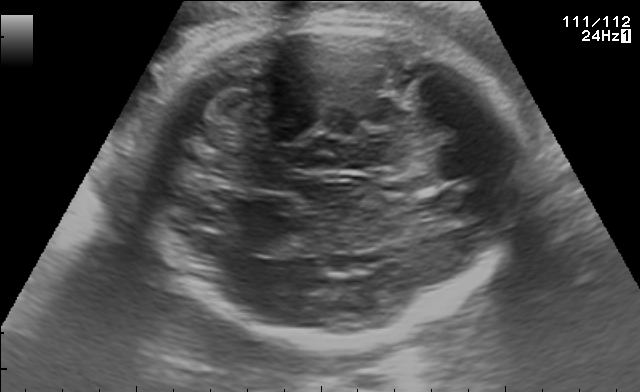
Fetal brain, trans-cerebellum plane. Give [x1,y1,x2,y2] bounding boxes for each visible structure among: fetal head, CSP, LV.

Head: [143,12,525,342]